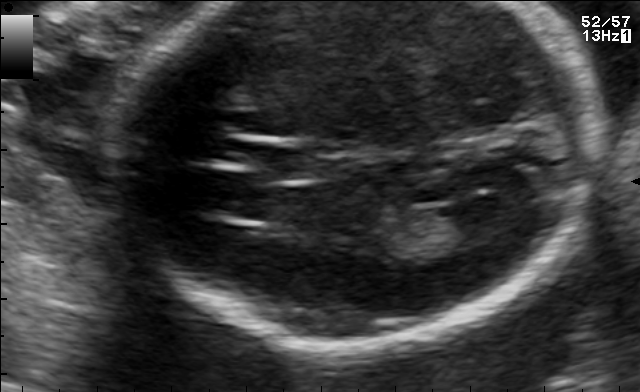
Identify the standard plane in this ultrasound image: fetal abdomen, fetal brain, fetal femur, fetal thorax, maternal cervix, or other. If it's fetal brain and one of the three standard brain planes (trans-thalamic, trans-cerebellum, trans-ventricular), name which.

Fetal brain (trans-ventricular plane)